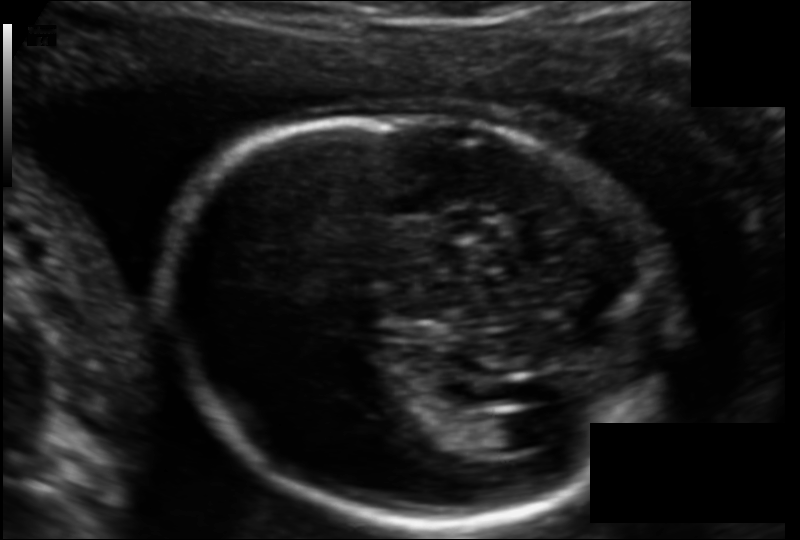
From this fetal ultrasound, estimate the head circumference (image width 98.5 mm).

Head circumference: 180.8 mm.